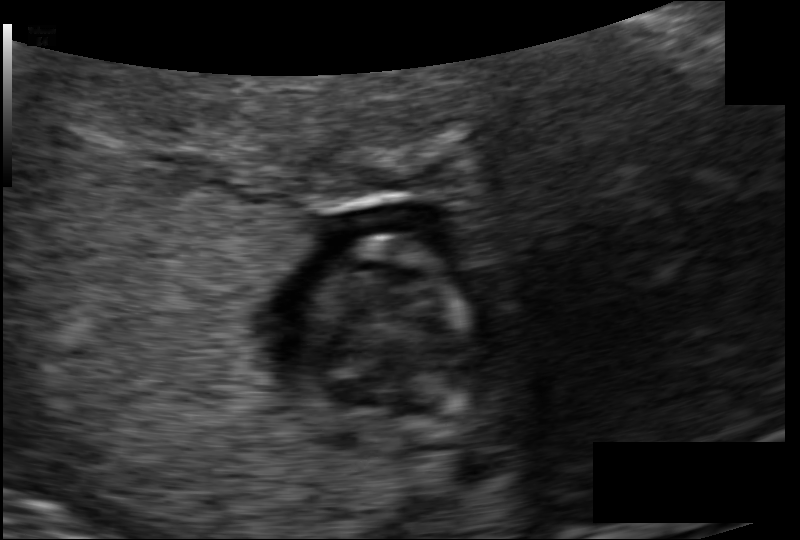
Fetal head ultrasound. Image width: 78.7 mm. Give [x1,y1,x2,y2] bounding boxes for each visible structure among: fetal head, CSP, LV.

Head: [306,237,467,432]